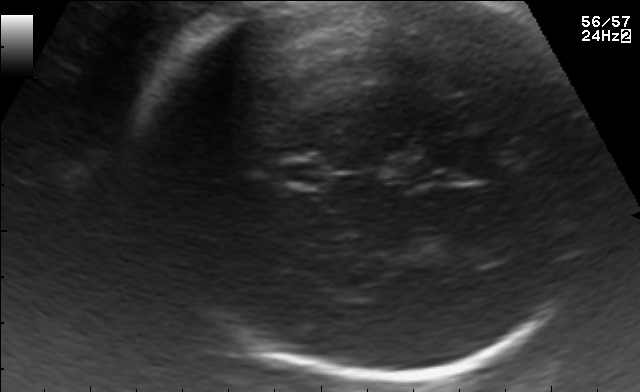
In this fetal brain, trans-thalamic plane, give the bounding box of the cavum septum pellucidum.

[283,164,321,182]